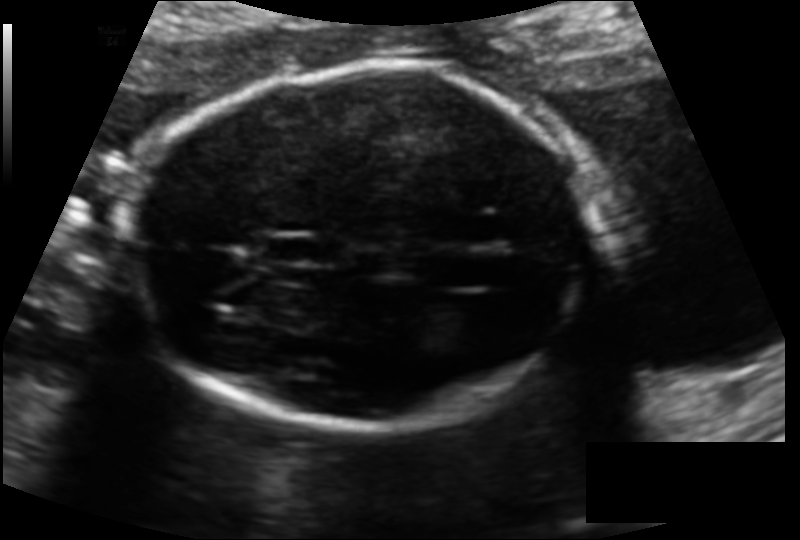
In this fetal head ultrasound, give bounding boxes for the head outline, cavum septum pellucidum (CSP), and lateral ventricle (LV), where visible. Image width: 101.0 mm.

Head: [127,65,591,429]
CSP: [263,234,318,264]